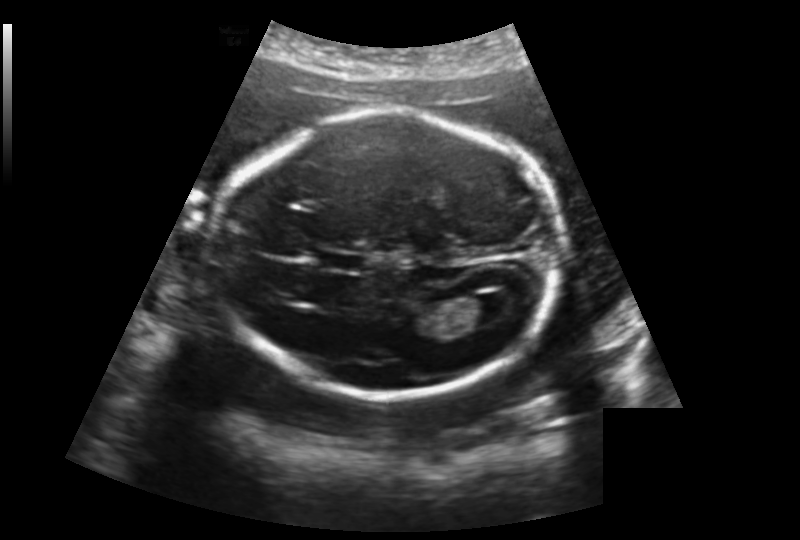
Measure the fetal head circumference shown in this ultrasound image. Image width: 150.3 mm.

Head circumference: 194.6 mm.